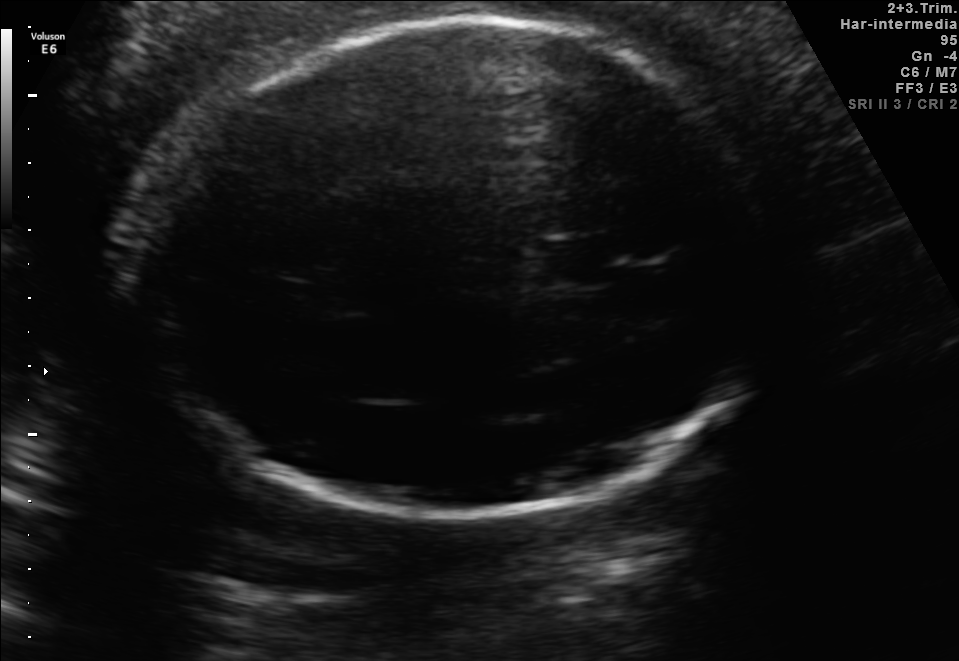
In this fetal brain, trans-thalamic plane, give the bounding box of the fetal head.

[137,22,762,517]